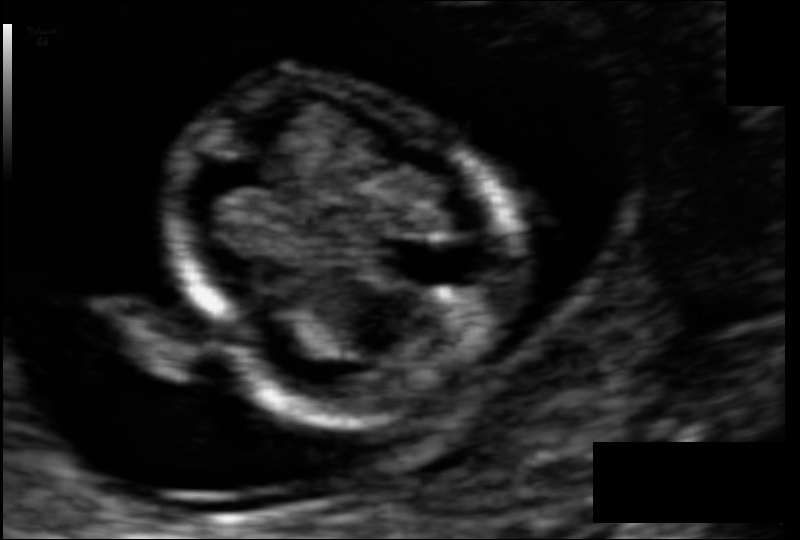
Fetal head ultrasound. Image width: 47.3 mm. Give [x1,y1,x2,y2] bounding boxes for each visible structure among: fetal head, CSP, LV.

Head: [165,75,513,416]